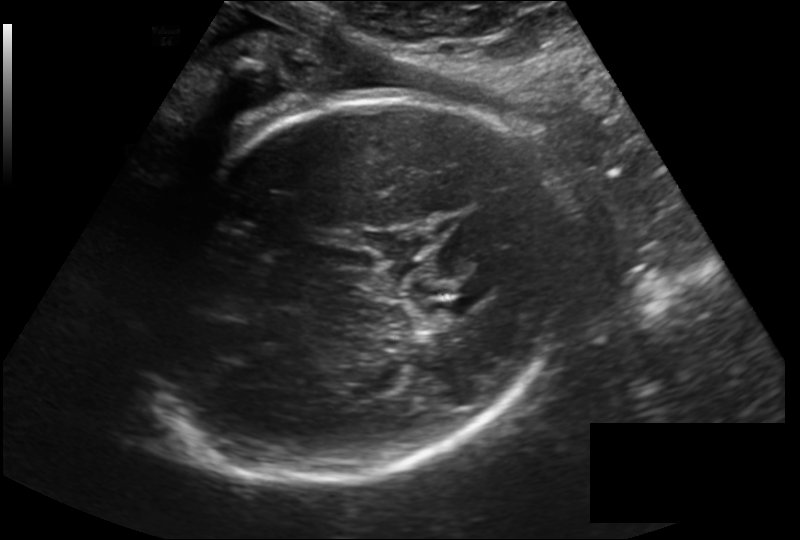
Measure the fetal head circumference shown in this ultrasound image. Image width: 175.4 mm.

Head circumference: 287.1 mm.